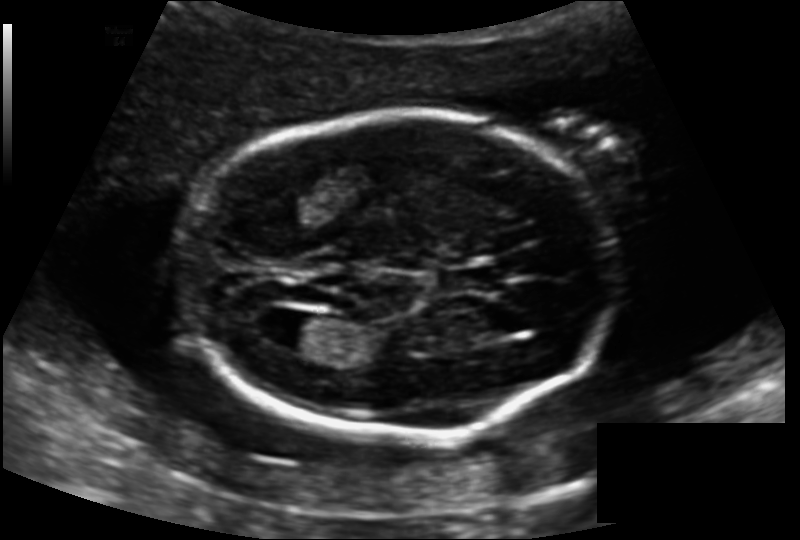
In this fetal head ultrasound, give the bounding box of the fetal head. Image width: 111.5 mm.

[183,112,614,435]